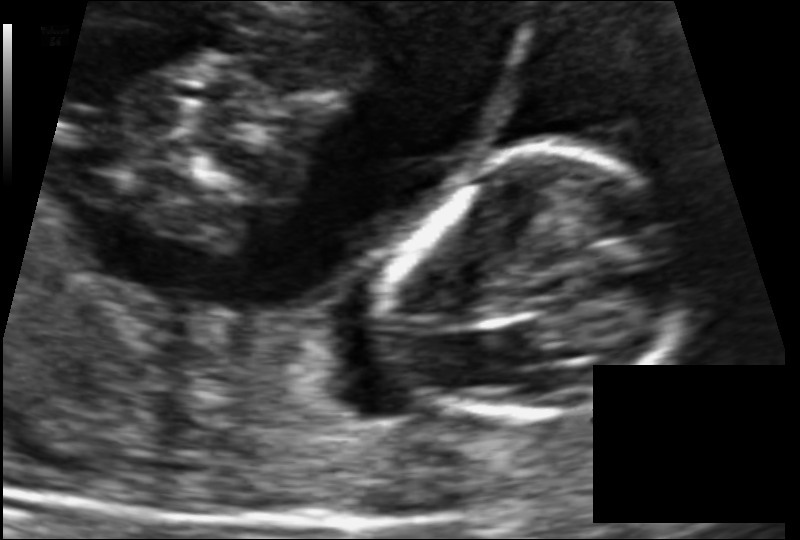
In this fetal head ultrasound, give the bounding box of the fetal head. Image width: 69.1 mm.

[383,154,682,437]